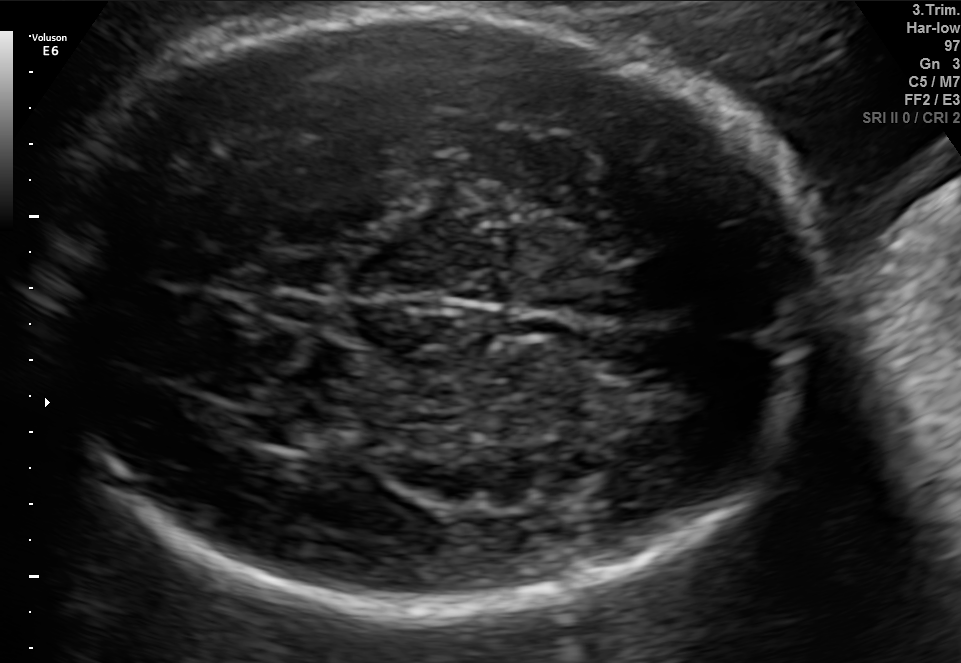
In this fetal brain, trans-thalamic plane, give the bounding box of the fetal head.

[44,13,817,616]